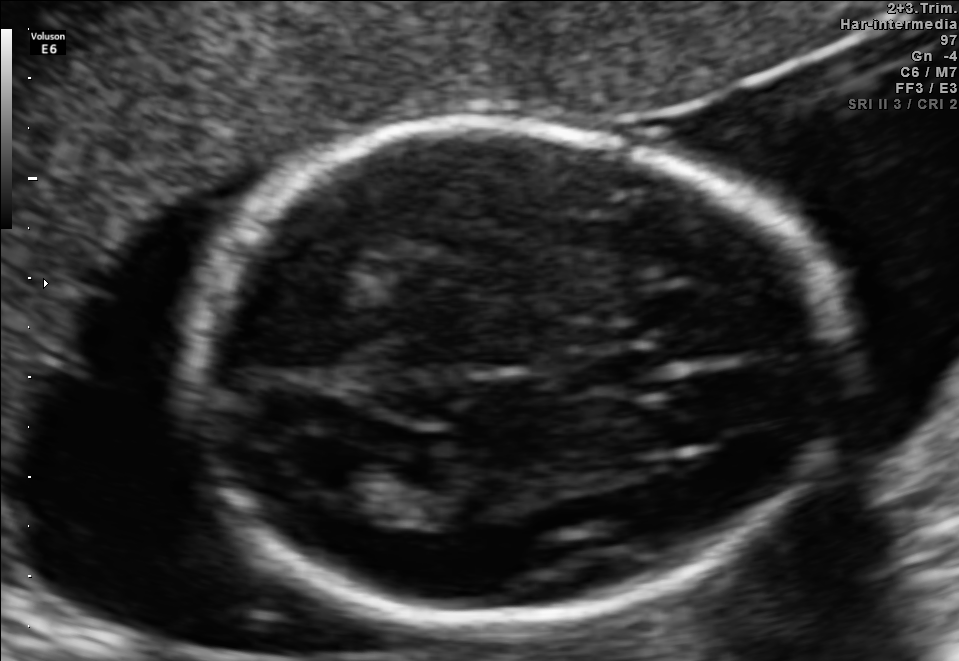
Fetal brain, trans-ventricular plane. Where is the cavum septum pellucidum?

CSP bounding box: [557,354,641,390]